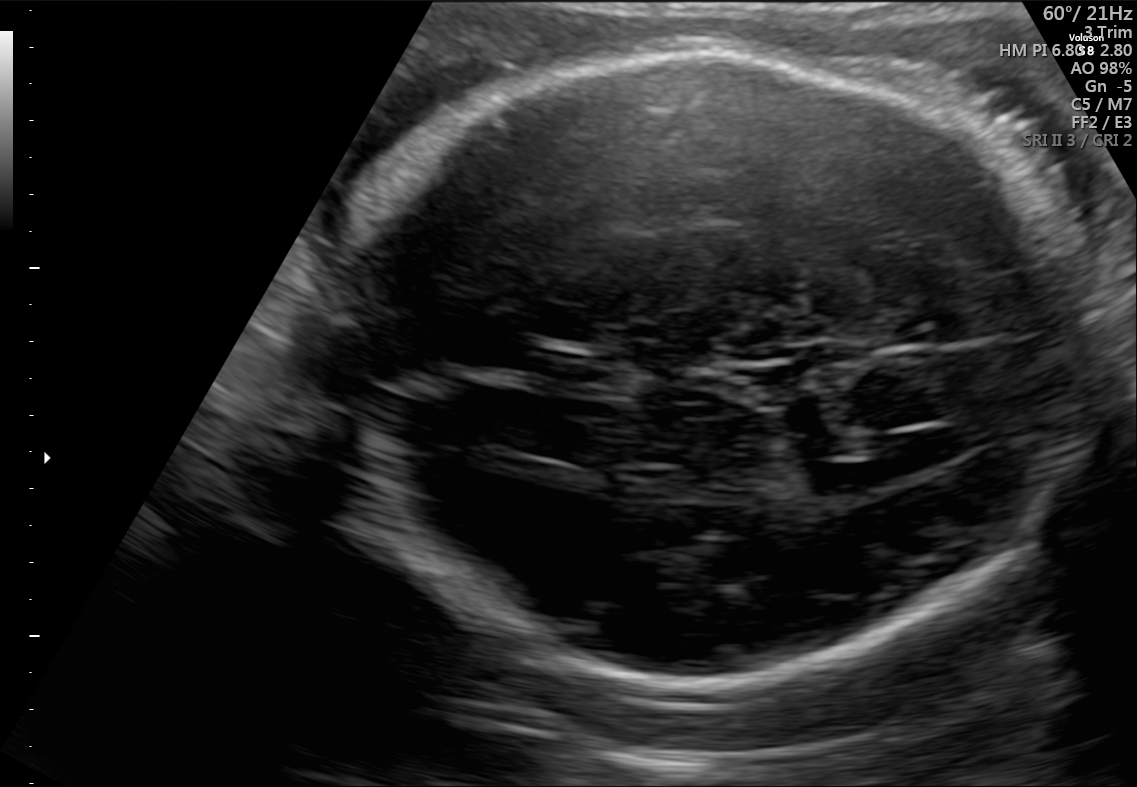
Fetal brain, trans-ventricular plane. Locate the fetal head.

Head: [315,39,1118,700]